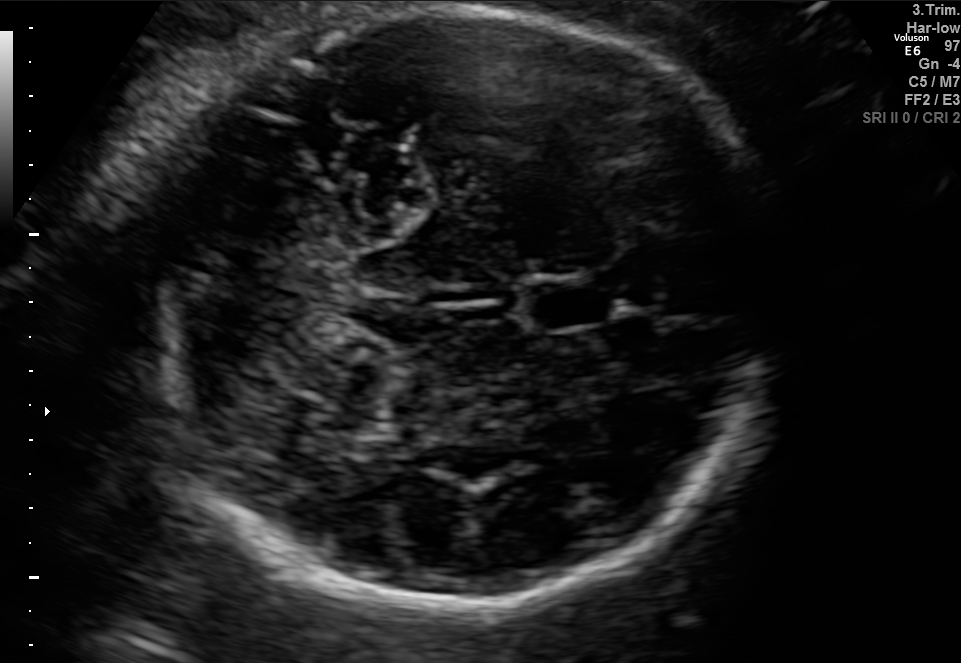
Fetal brain, trans-cerebellum plane. Locate the fetal head.

Head: [141,8,766,605]